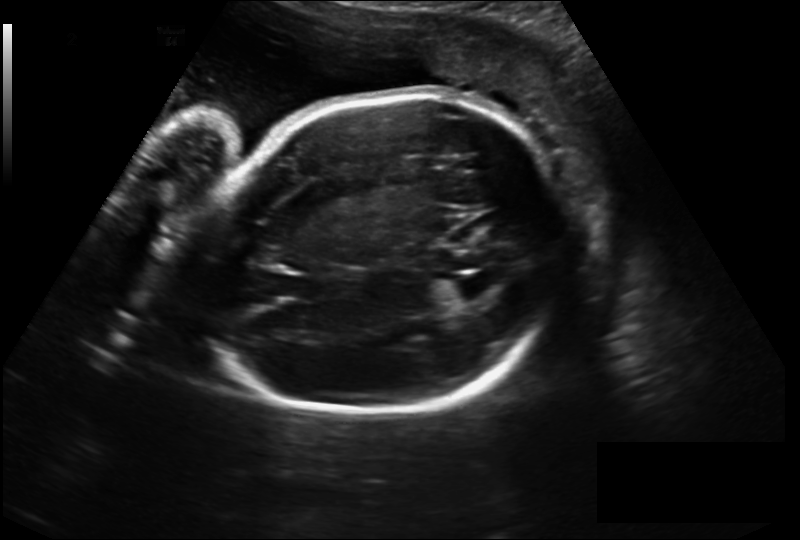
Fetal head ultrasound. Image width: 184.2 mm. Locate the fetal head.

Head: [194,97,566,417]